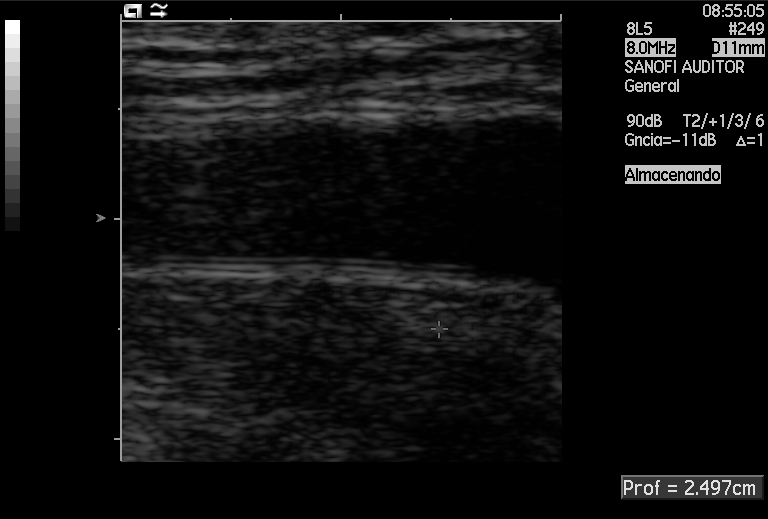
Which standard ultrasound plane is shown: fetal abdomen, fetal brain, fetal femur, fetal thorax, maternal cervix, or other? If it's fetal brain and one of the three standard brain planes (trans-thalamic, trans-cerebellum, trans-ventricular), name which.

Other